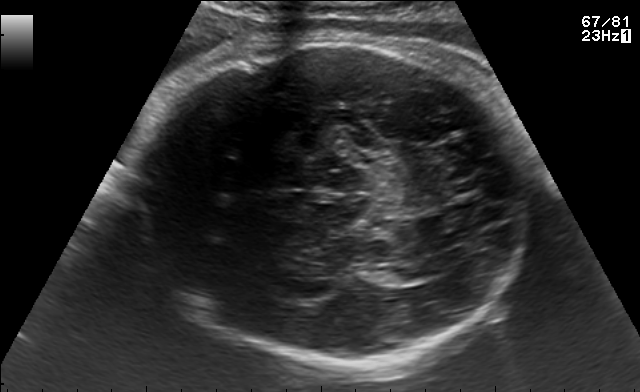
In this fetal brain, trans-thalamic plane, give the bounding box of the lateral ventricle.

[368,264,425,286]